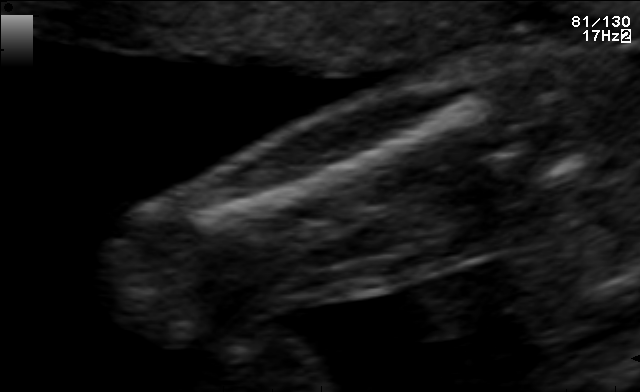
Which standard ultrasound plane is shown: fetal abdomen, fetal brain, fetal femur, fetal thorax, maternal cervix, or other? If it's fetal brain and one of the three standard brain planes (trans-thalamic, trans-cerebellum, trans-ventricular), name which.

Fetal femur